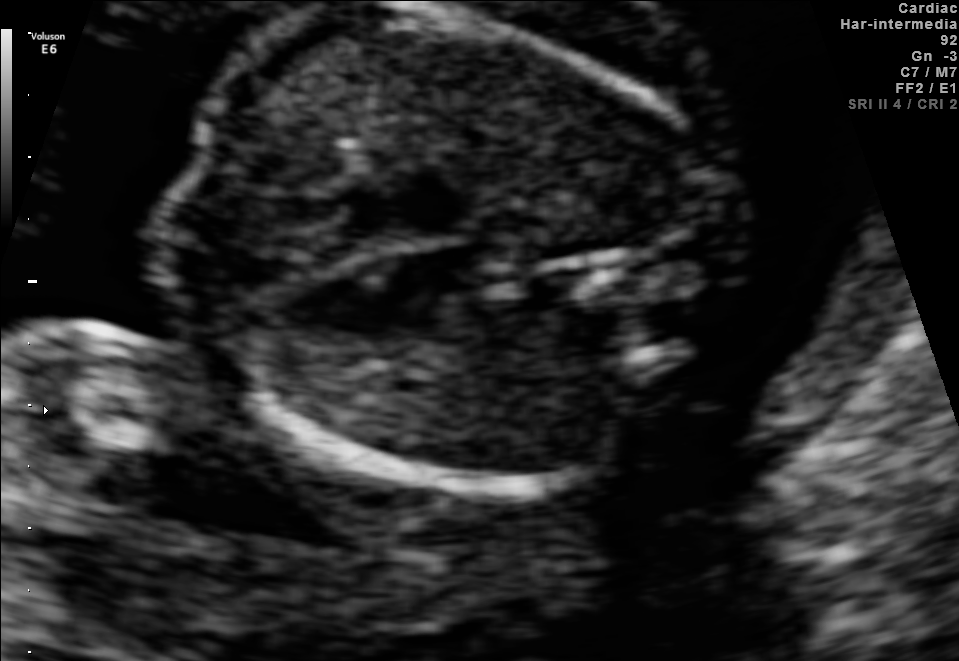
Which standard ultrasound plane is shown: fetal abdomen, fetal brain, fetal femur, fetal thorax, maternal cervix, or other? If it's fetal brain and one of the three standard brain planes (trans-thalamic, trans-cerebellum, trans-ventricular), name which.

Fetal thorax